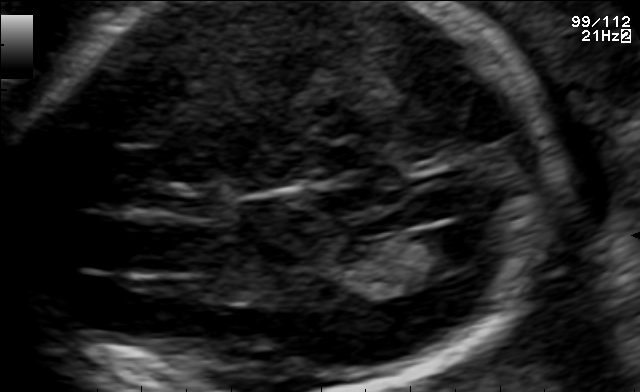
In this fetal brain, trans-ventricular plane, give bounding boxes for the cavum septum pellucidum (CSP) and lateral ventricle (LV), where visible.

CSP: [177,188,221,216]
Lateral ventricle: [413,212,508,278]